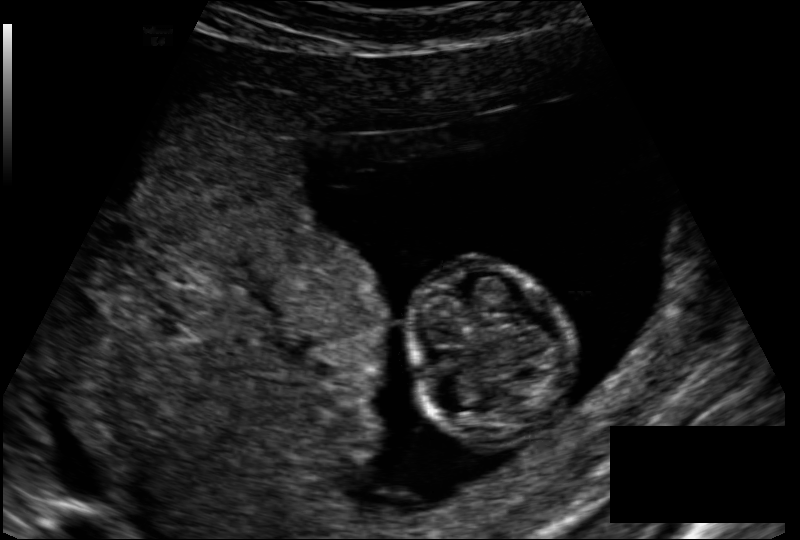
Estimate the fetal head circumference from this 2D ultrasound. Image width: 102.1 mm.

Head circumference: 72.7 mm.